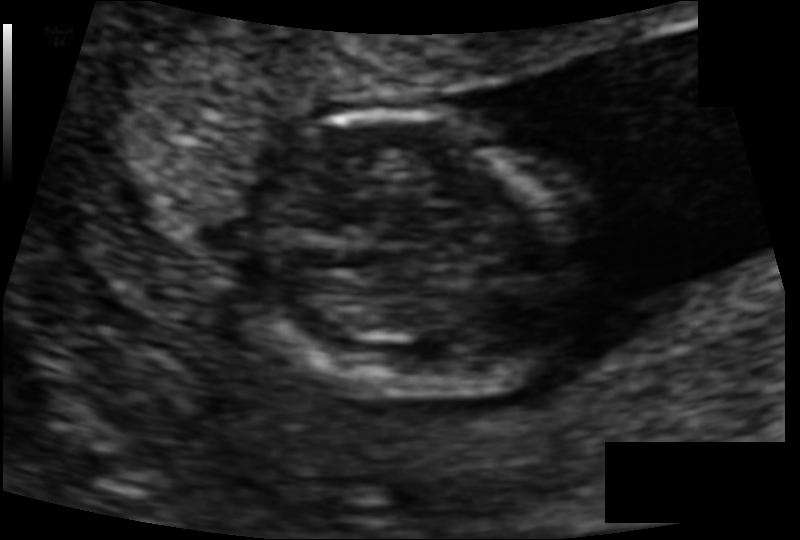
What is the fetal head circumference? Image width is 62.1 mm.

76.2 mm